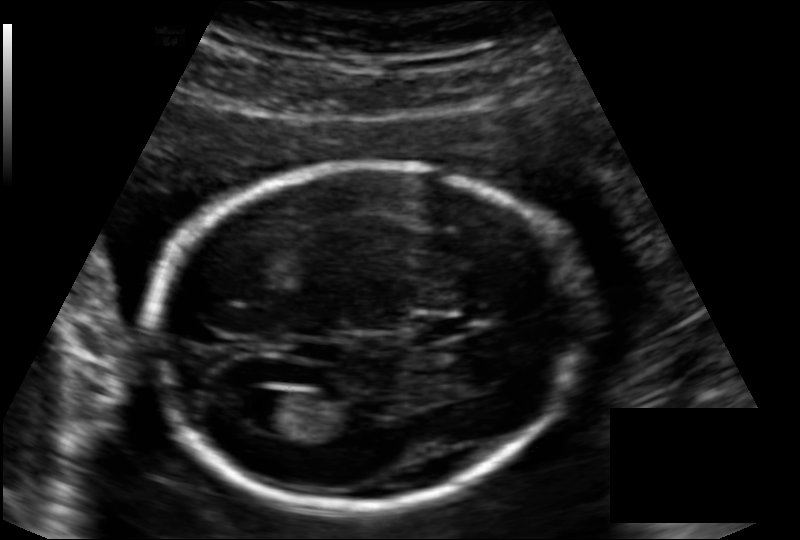
Fetal head ultrasound. Image width: 108.5 mm. Locate the cavum septum pellucidum.

CSP: [411,313,469,342]